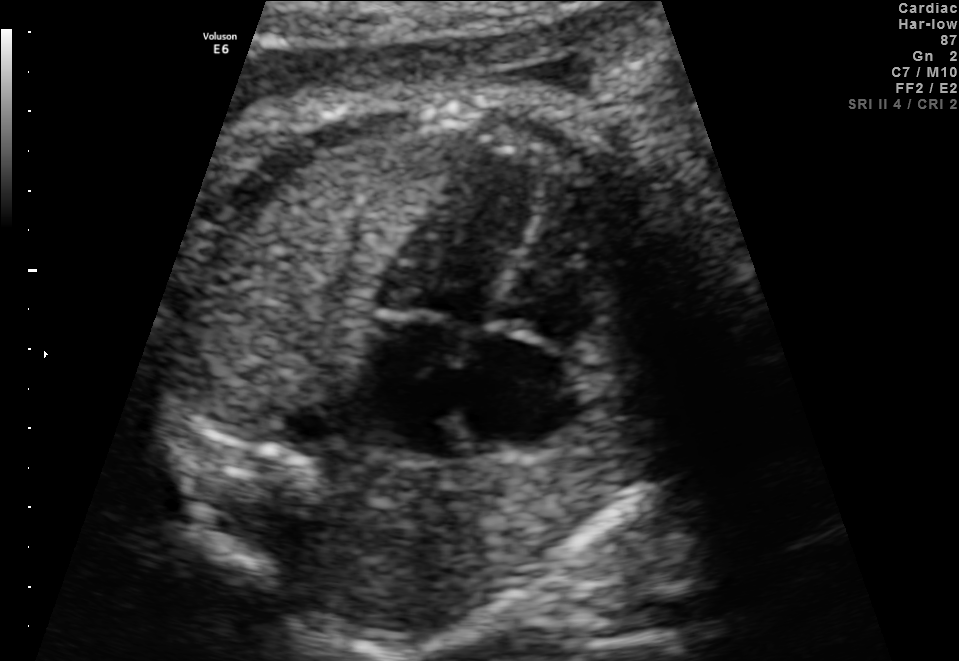
This is a 2D ultrasound frame. Does it show fetal abdomen, fetal brain, fetal femur, fetal thorax, maternal cervix, or other? If it's fetal brain and one of the three standard brain planes (trans-thalamic, trans-cerebellum, trans-ventricular), name which.

Fetal thorax